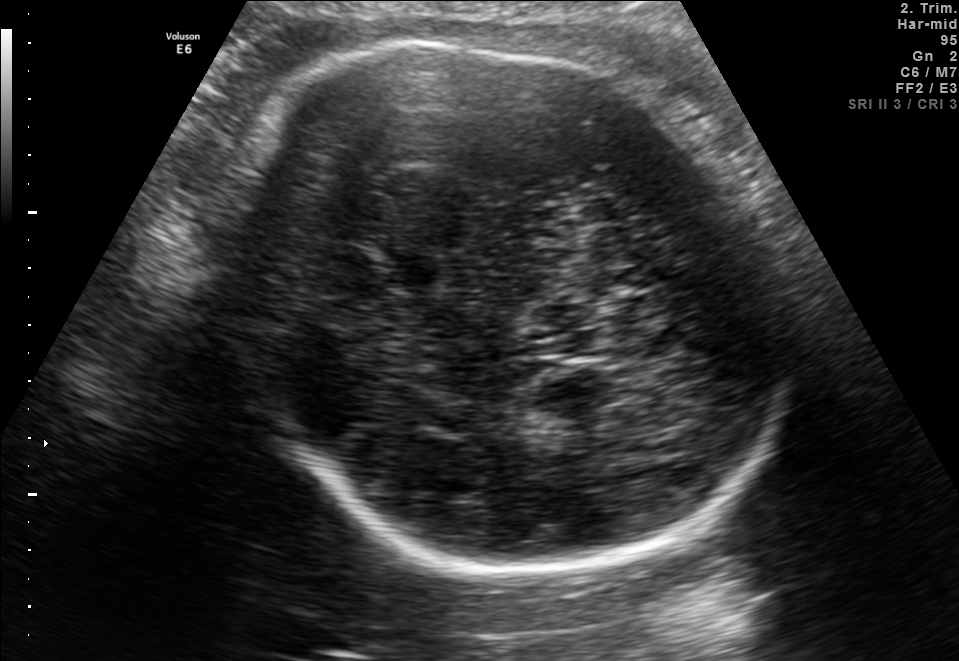
Fetal brain, trans-thalamic plane. Locate the fetal head and, if visible, the cavum septum pellucidum (CSP) and lateral ventricle (LV). Give bounding boxes as [x1,y1,x2,y2].

Head: [219,31,778,576]
CSP: [370,242,450,296]